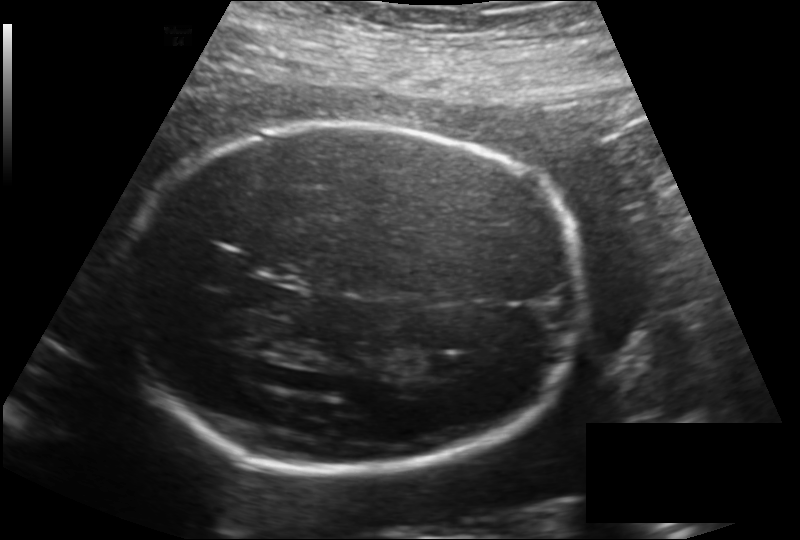
In this fetal head ultrasound, give the bounding box of the cavum septum pellucidum. Image width: 149.9 mm.

[242,278,306,322]